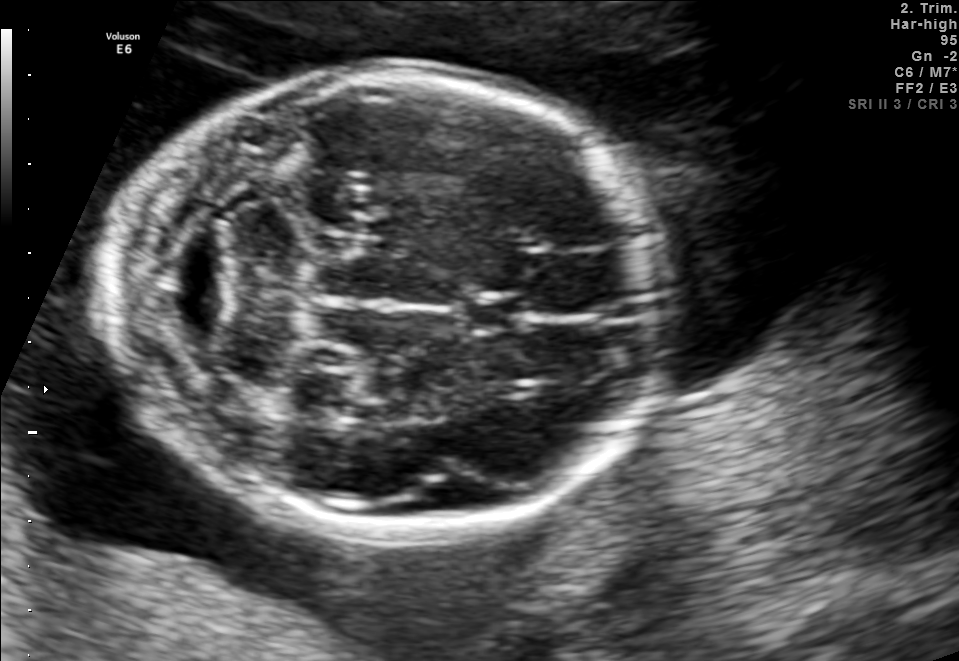
Fetal brain, trans-cerebellum plane. Locate the fetal head.

Head: [106,71,661,530]